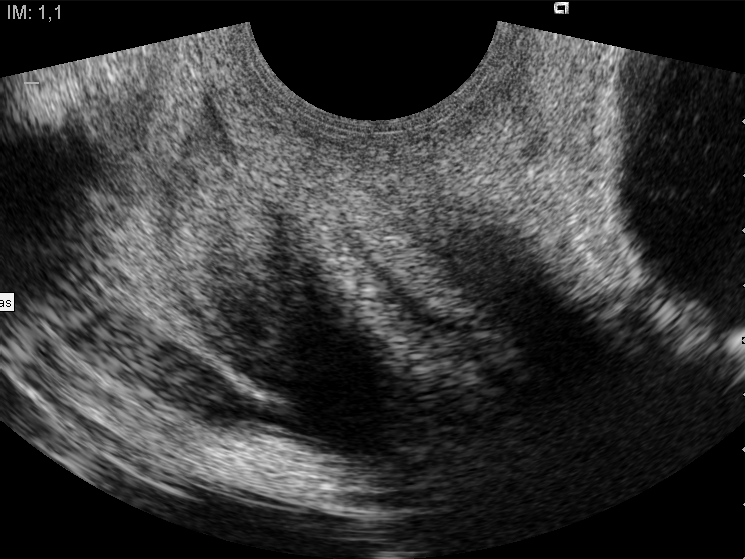
Which standard ultrasound plane is shown: fetal abdomen, fetal brain, fetal femur, fetal thorax, maternal cervix, or other? If it's fetal brain and one of the three standard brain planes (trans-thalamic, trans-cerebellum, trans-ventricular), name which.

Maternal cervix